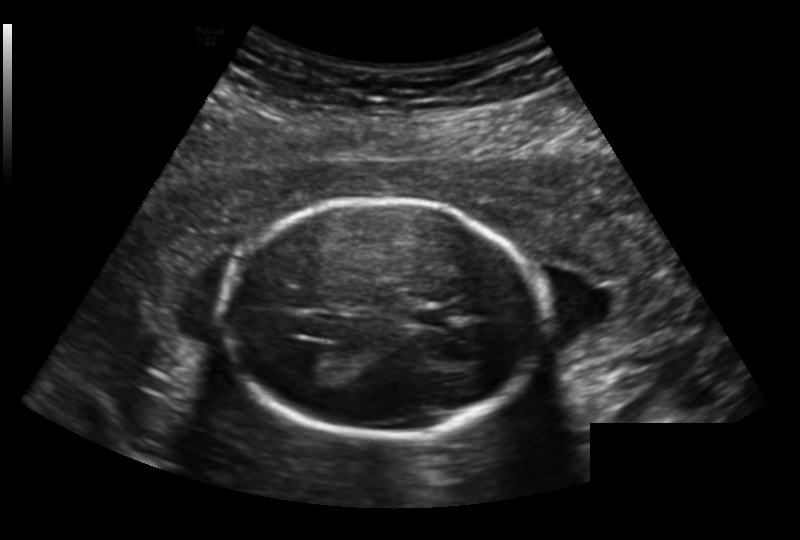
From this fetal ultrasound, estimate the head circumference (image width 152.4 mm).

Head circumference: 176.7 mm.